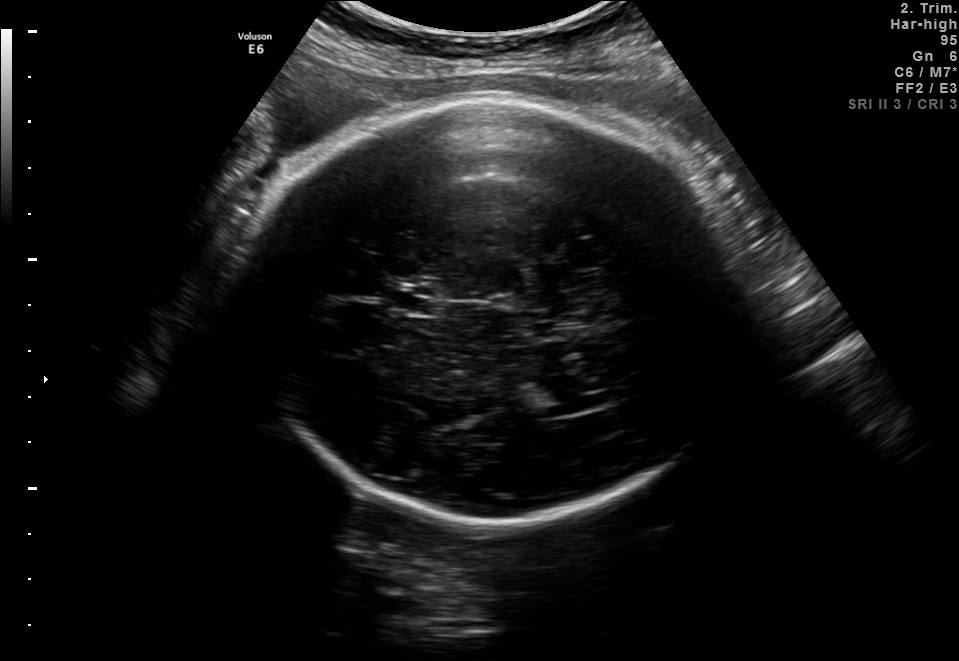
Fetal brain, trans-ventricular plane. Locate the fetal head and, if visible, the cavum septum pellucidum (CSP) and lateral ventricle (LV). Give bounding boxes as [x1,y1,x2,y2].

Head: [234,91,751,526]
CSP: [381,287,442,314]
Lateral ventricle: [527,373,595,419]